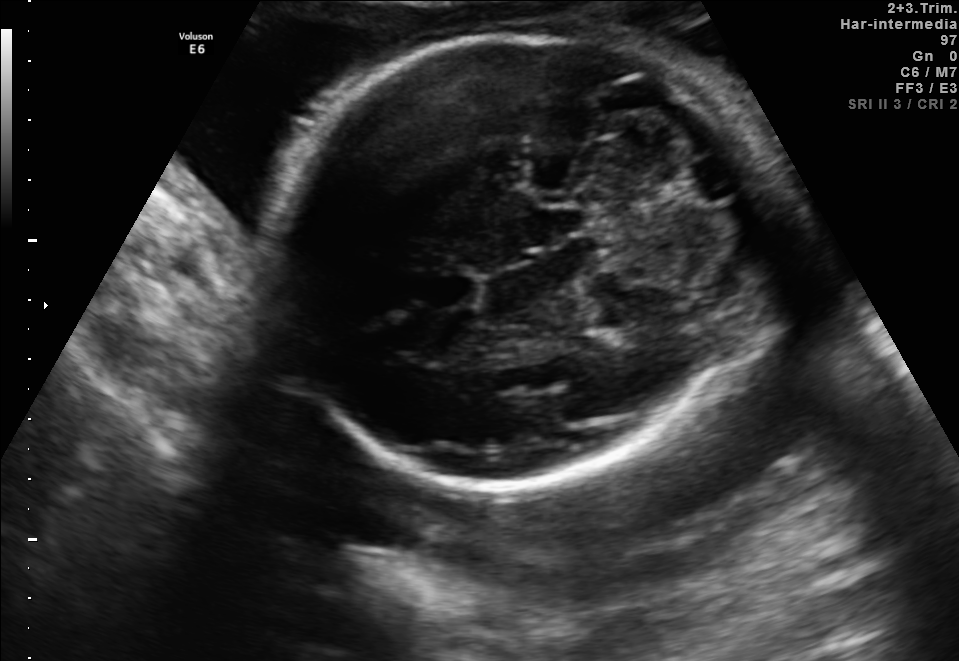
Fetal brain, trans-cerebellum plane. Locate the fetal head and, if visible, the cavum septum pellucidum (CSP) and lateral ventricle (LV). Give bounding boxes as [x1,y1,x2,y2].

Head: [276,30,757,493]
CSP: [413,271,477,308]